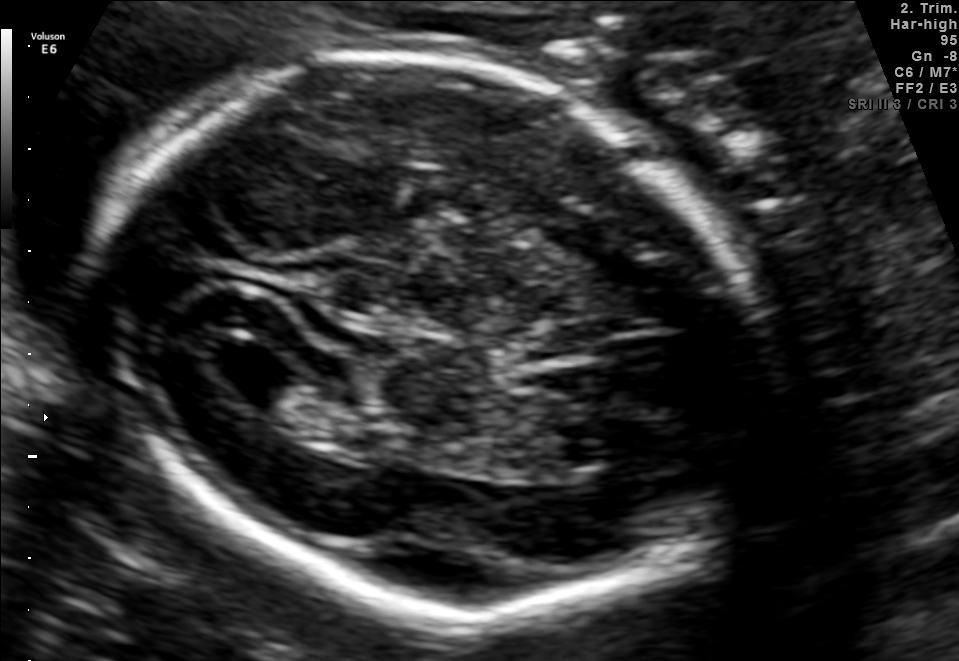
Fetal brain, trans-ventricular plane. Where is the fetal head?

Head bounding box: [83,41,788,638]